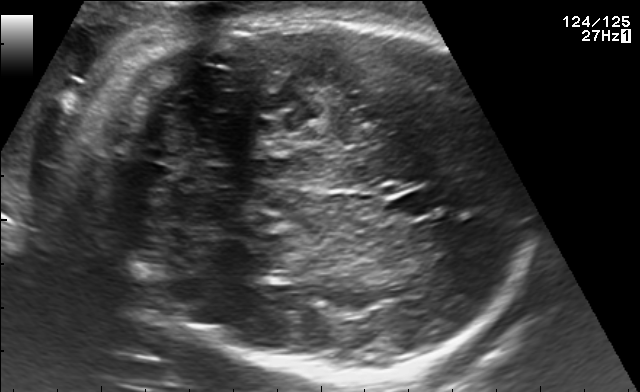
In this fetal brain, trans-cerebellum plane, give the bounding box of the cavum septum pellucidum.

[382,184,441,230]